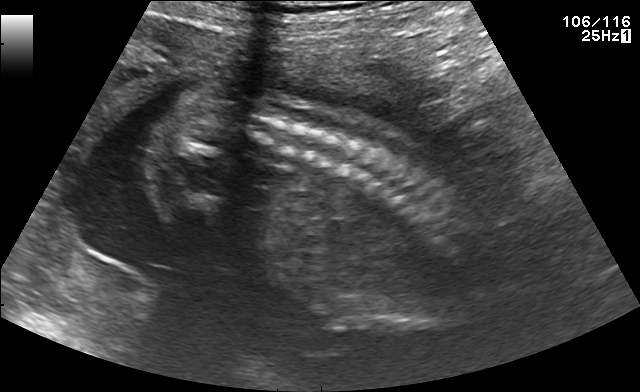
Which standard ultrasound plane is shown: fetal abdomen, fetal brain, fetal femur, fetal thorax, maternal cervix, or other? If it's fetal brain and one of the three standard brain planes (trans-thalamic, trans-cerebellum, trans-ventricular), name which.

Other